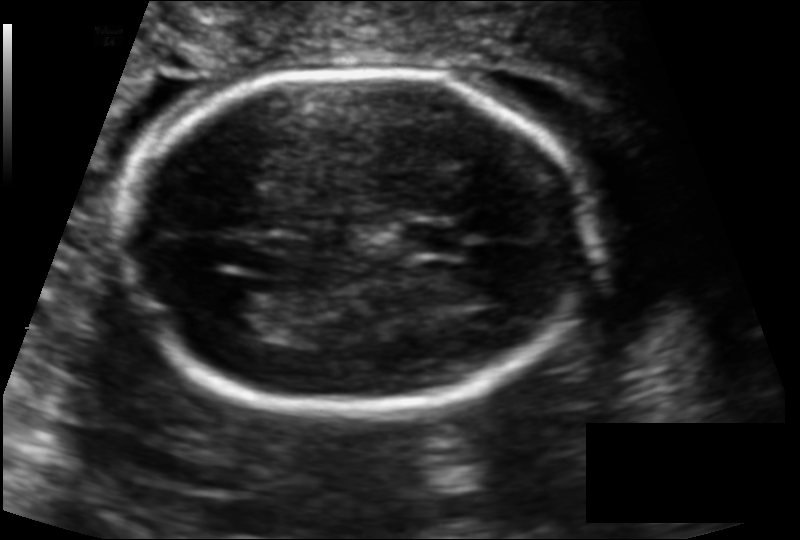
Fetal head ultrasound. Image width: 97.4 mm. Locate the fetal head.

Head: [122,69,593,413]